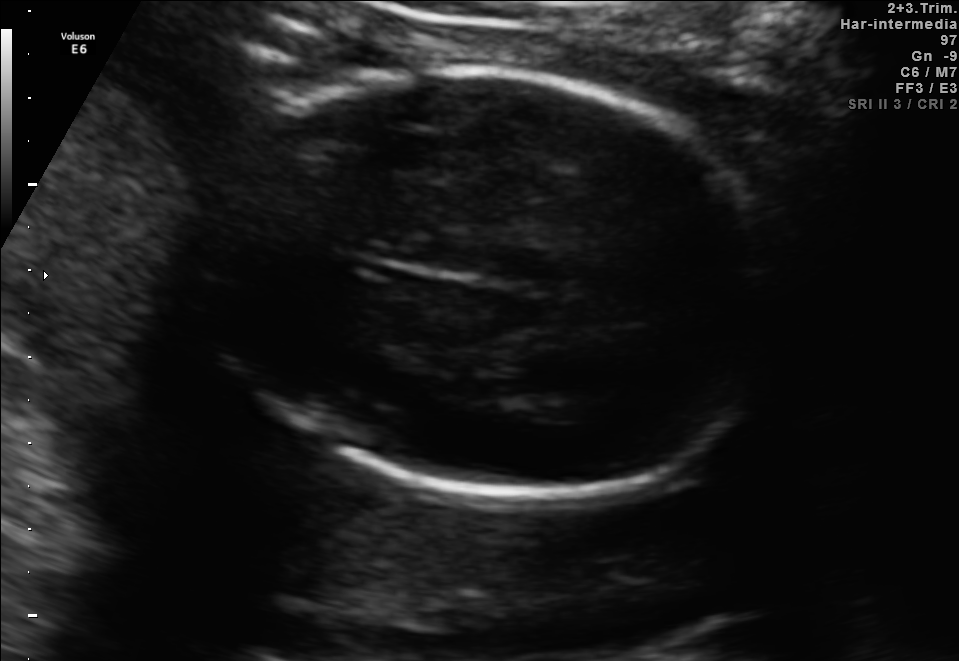
Fetal brain, trans-thalamic plane. Locate the fetal head.

Head: [203,70,782,497]